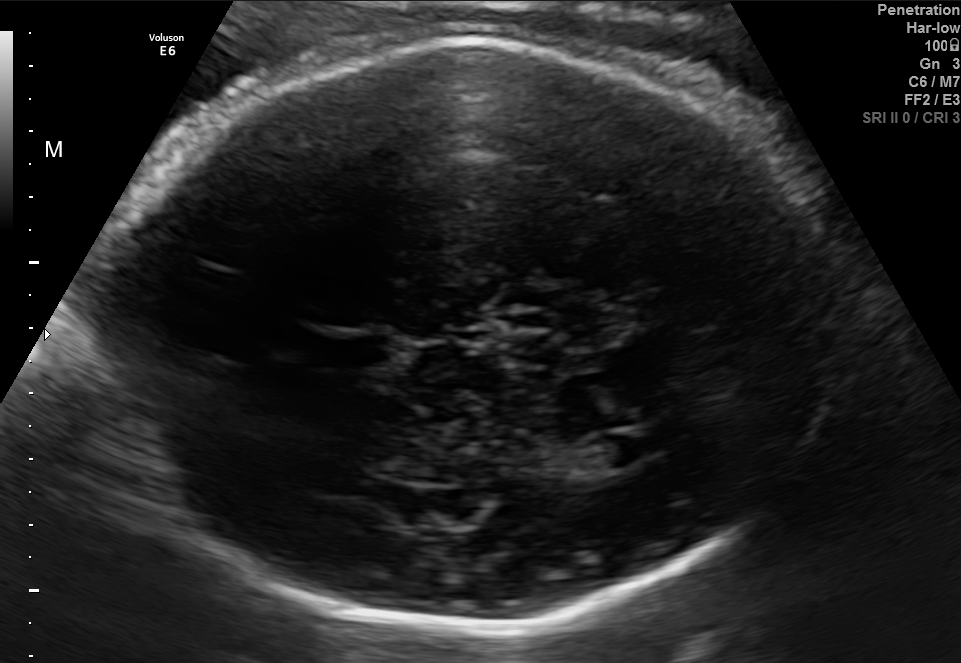
Fetal brain, trans-ventricular plane. Where is the fetal head?

Head bounding box: [87,31,870,634]